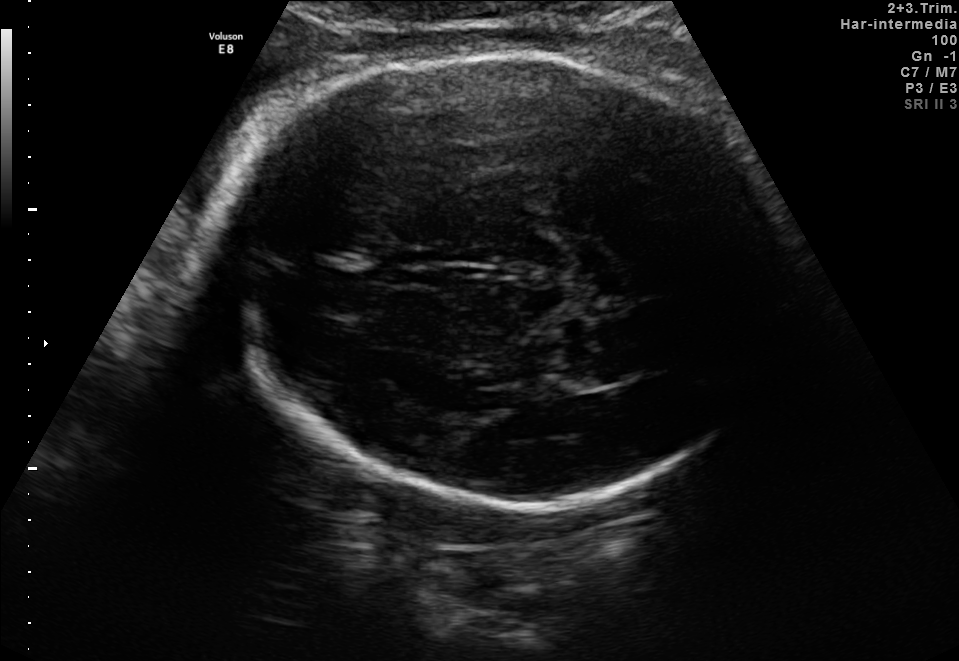
Which standard ultrasound plane is shown: fetal abdomen, fetal brain, fetal femur, fetal thorax, maternal cervix, or other? If it's fetal brain and one of the three standard brain planes (trans-thalamic, trans-cerebellum, trans-ventricular), name which.

Fetal brain (trans-thalamic plane)